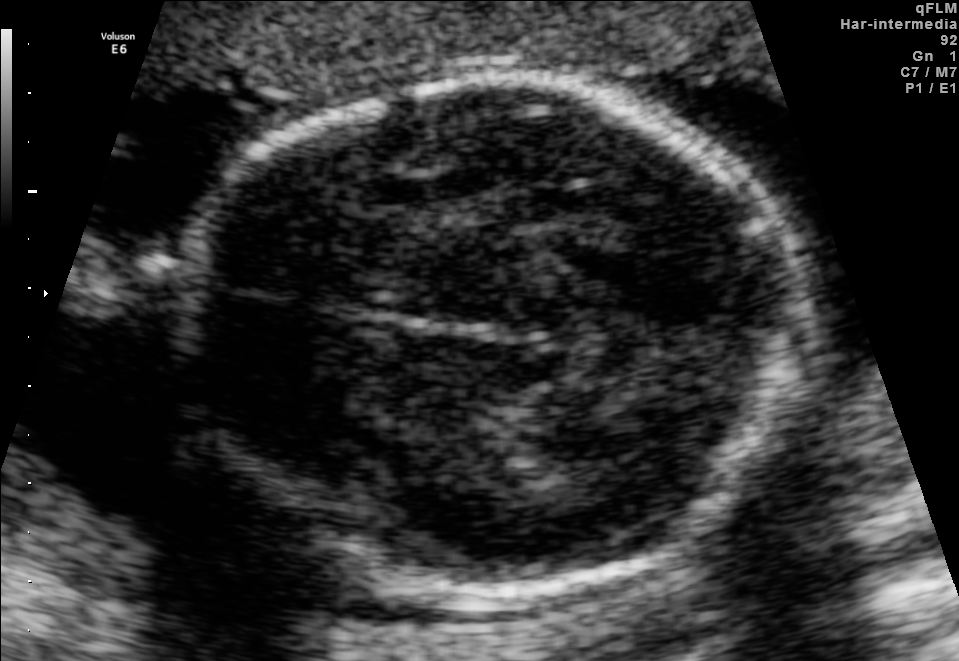
In this fetal brain, trans-thalamic plane, give bounding boxes for the head outline, cavum septum pellucidum (CSP), and lateral ventricle (LV), where visible.

Head: [175,80,804,595]